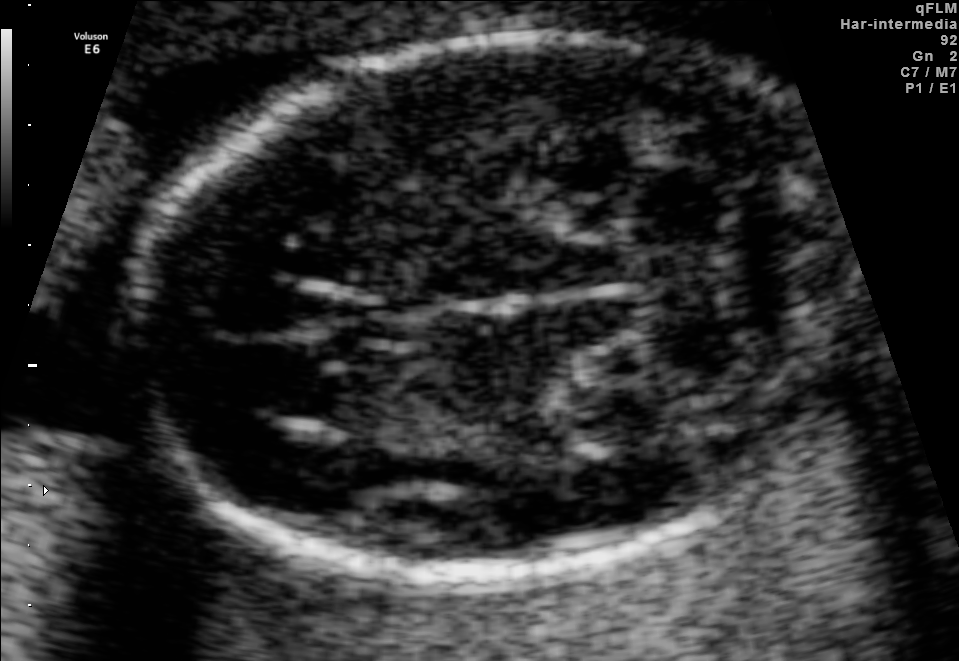
In this fetal brain, trans-cerebellum plane, give bounding boxes for the head outline, cavum septum pellucidum (CSP), and lateral ventricle (LV), where visible.

Head: [136,33,847,576]